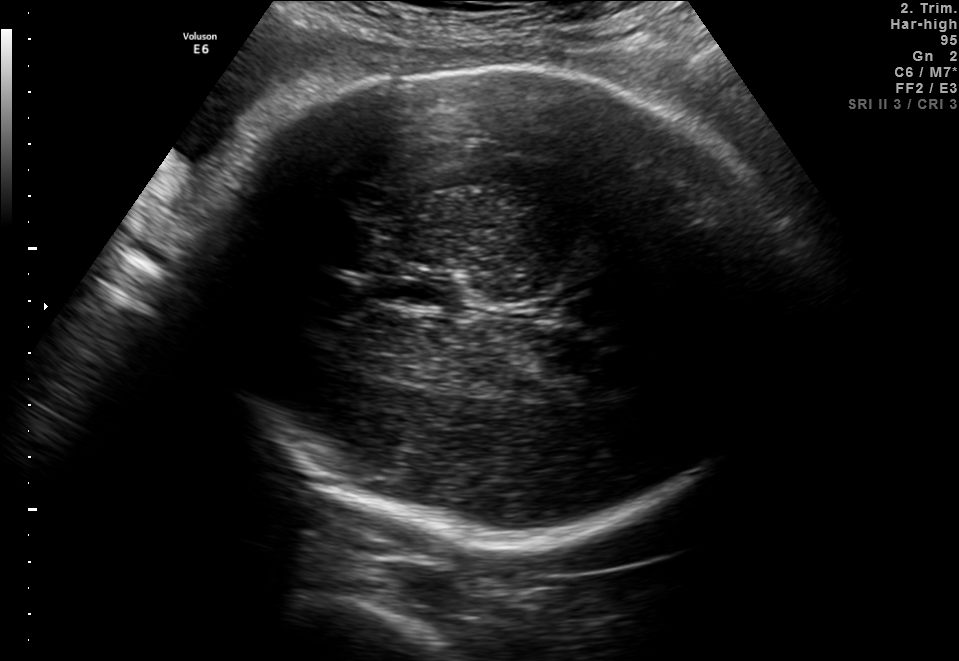
Fetal brain, trans-thalamic plane. Locate the cavum septum pellucidum.

CSP: [381,266,463,310]